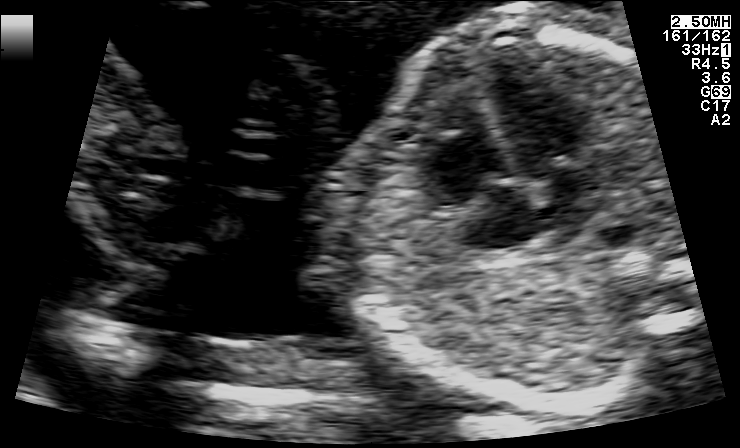
Which standard ultrasound plane is shown: fetal abdomen, fetal brain, fetal femur, fetal thorax, maternal cervix, or other? If it's fetal brain and one of the three standard brain planes (trans-thalamic, trans-cerebellum, trans-ventricular), name which.

Fetal thorax